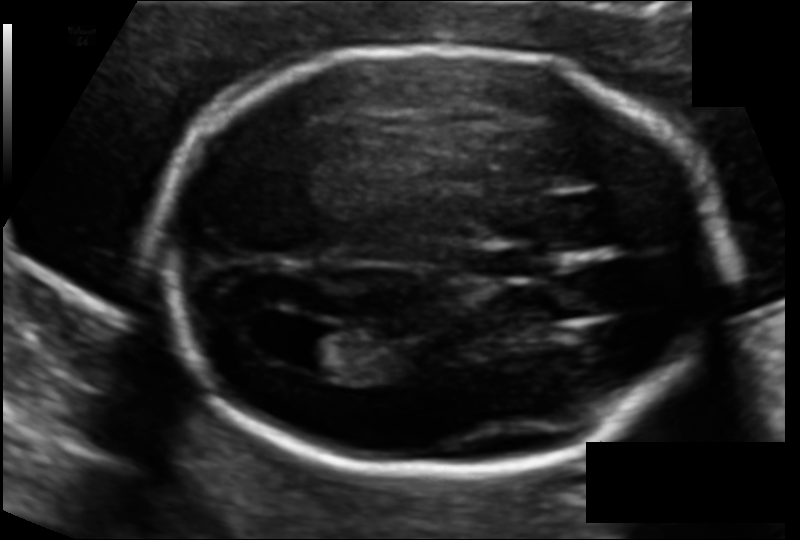
In this fetal head ultrasound, give the bounding box of the fetal head. Image width: 89.4 mm.

[164,48,724,469]